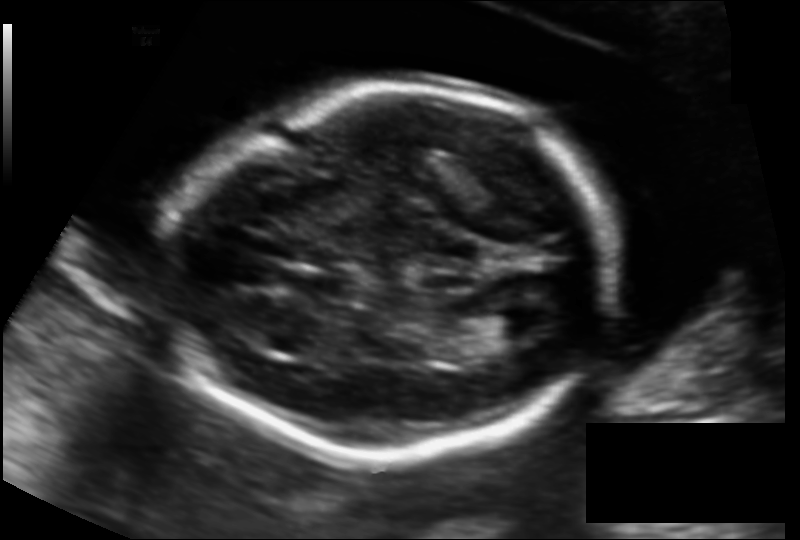
Fetal head ultrasound. Image width: 105.0 mm. Where is the lateral ventricle?

Lateral ventricle bounding box: [484,308,539,343]